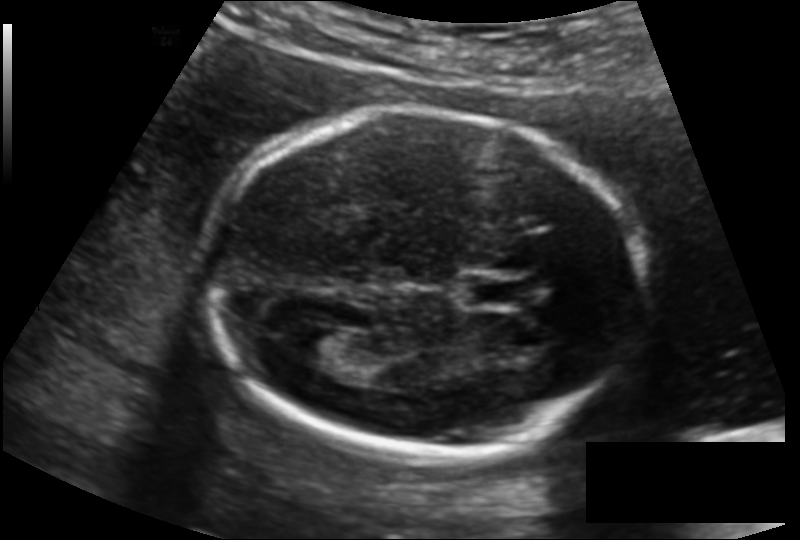
In this fetal head ultrasound, give the bounding box of the fetal head. Image width: 107.6 mm.

[198,112,639,454]